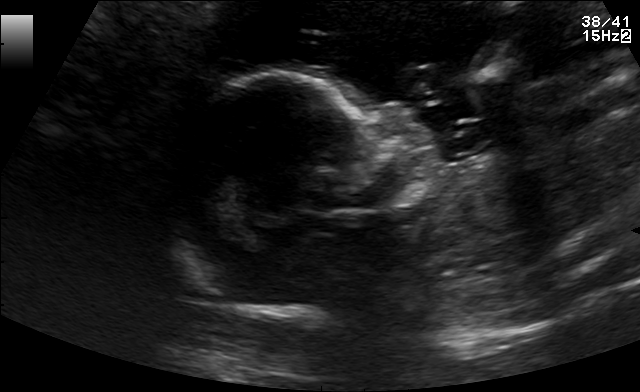
Identify the standard plane in this ultrasound image: fetal abdomen, fetal brain, fetal femur, fetal thorax, maternal cervix, or other. If it's fetal brain and one of the three standard brain planes (trans-thalamic, trans-cerebellum, trans-ventricular), name which.

Other